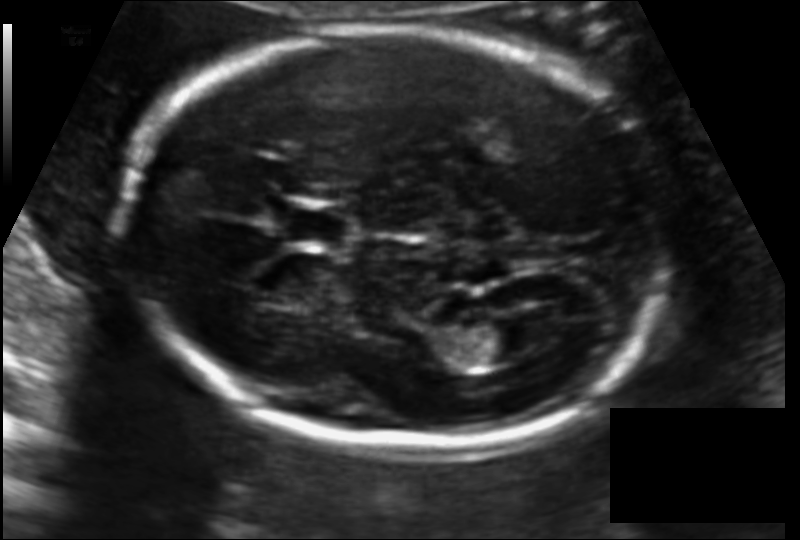
Measure the fetal head circumference shown in this ultrasound image. Image width: 95.2 mm.

Head circumference: 186.3 mm.